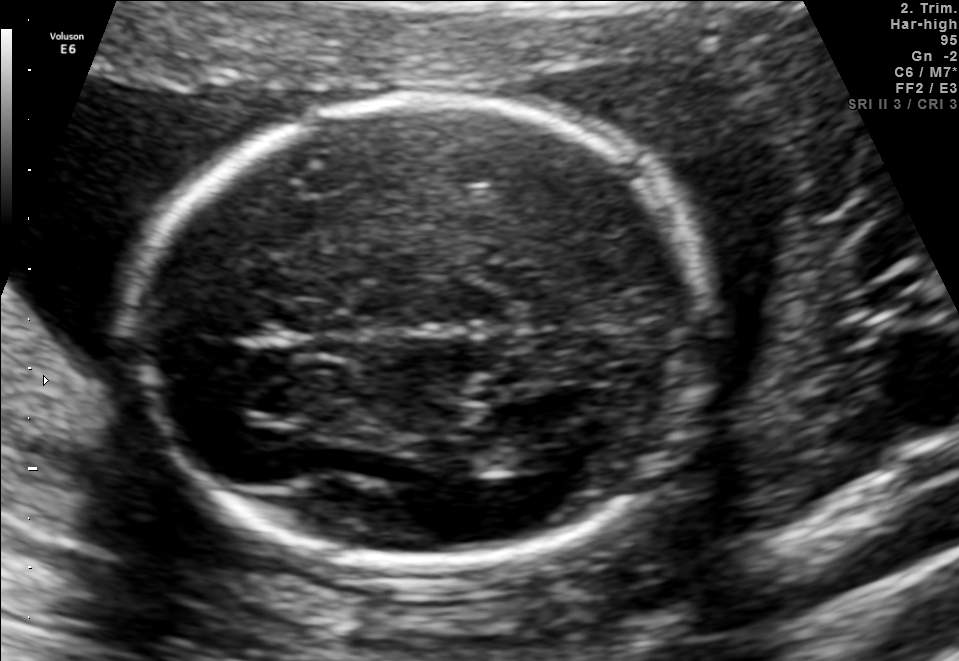
In this fetal brain, trans-thalamic plane, give bounding boxes for the head outline, cavum septum pellucidum (CSP), and lateral ventricle (LV), where visible.

Head: [137,98,698,559]
Lateral ventricle: [471,431,565,478]